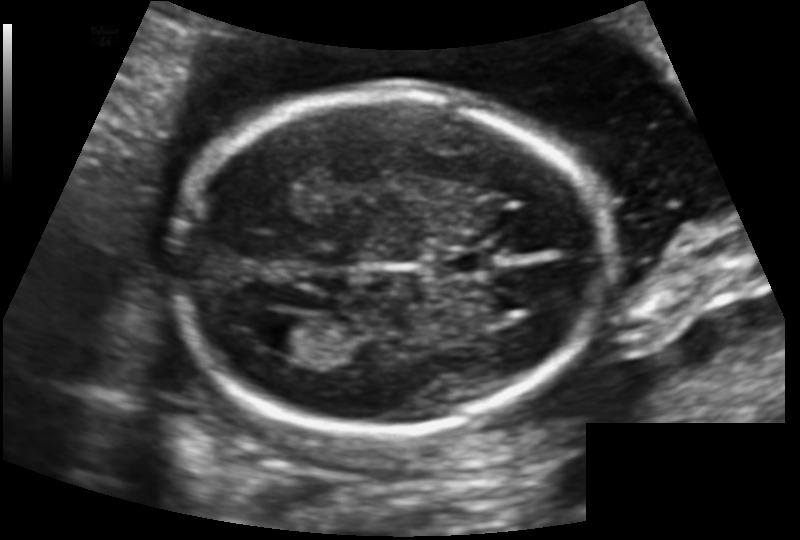
Fetal head ultrasound. Image width: 103.5 mm. Locate the cavum septum pellucidum.

CSP: [432,248,494,277]